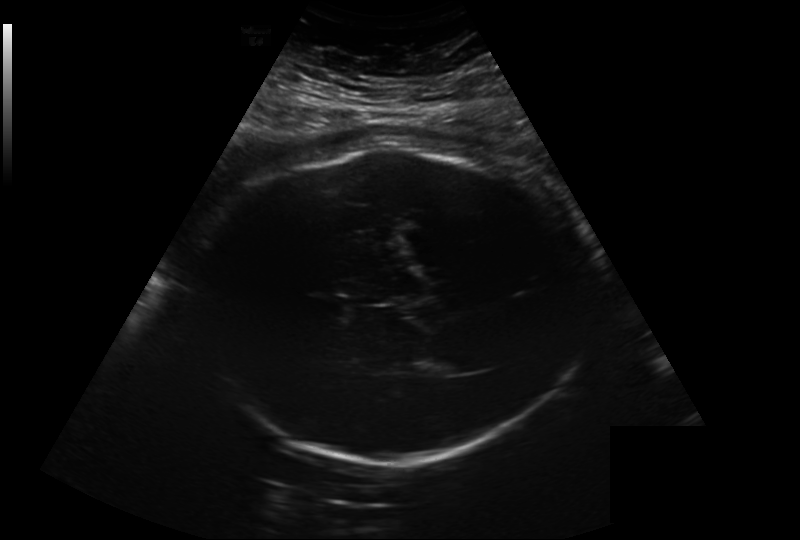
Estimate the fetal head circumference from this 2D ultrasound.

Head circumference: 327.5 mm (image width 225.2 mm).